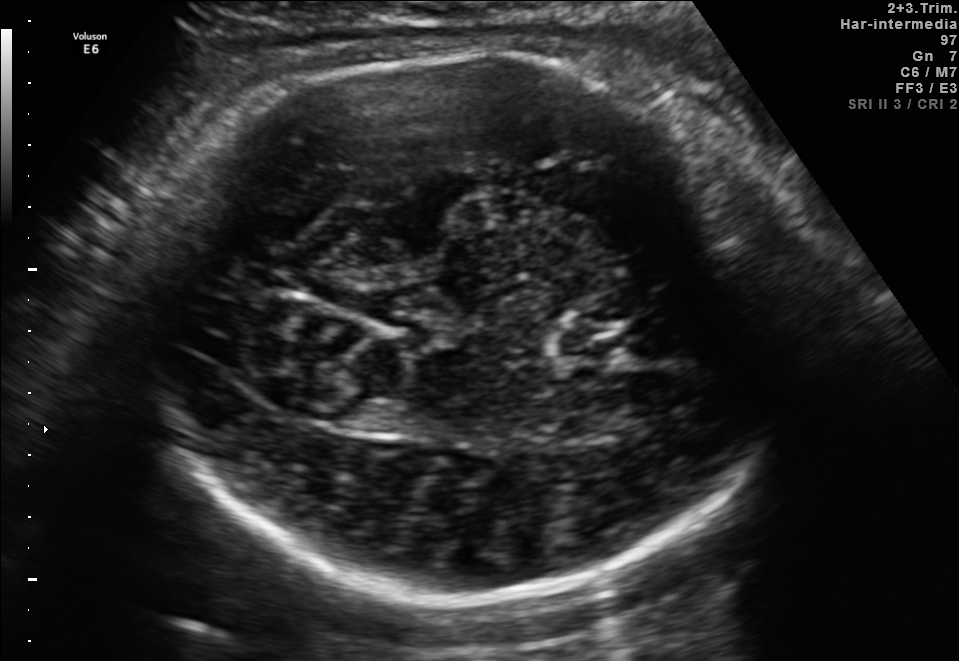
Fetal brain, trans-thalamic plane. Locate the fetal head and, if visible, the cavum septum pellucidum (CSP) and lateral ventricle (LV). Give bounding boxes as [x1,y1,x2,y2].

Head: [140,51,797,594]